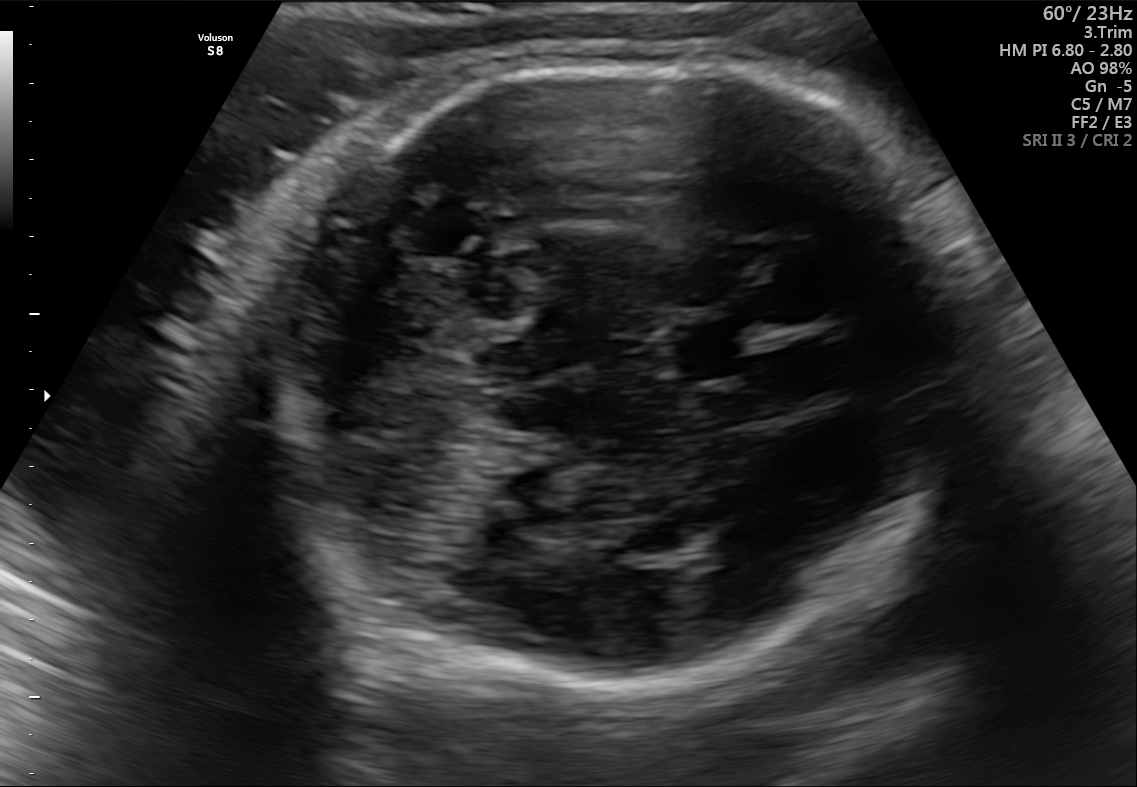
In this fetal brain, trans-cerebellum plane, give the bounding box of the cavum septum pellucidum.

[656,306,764,391]